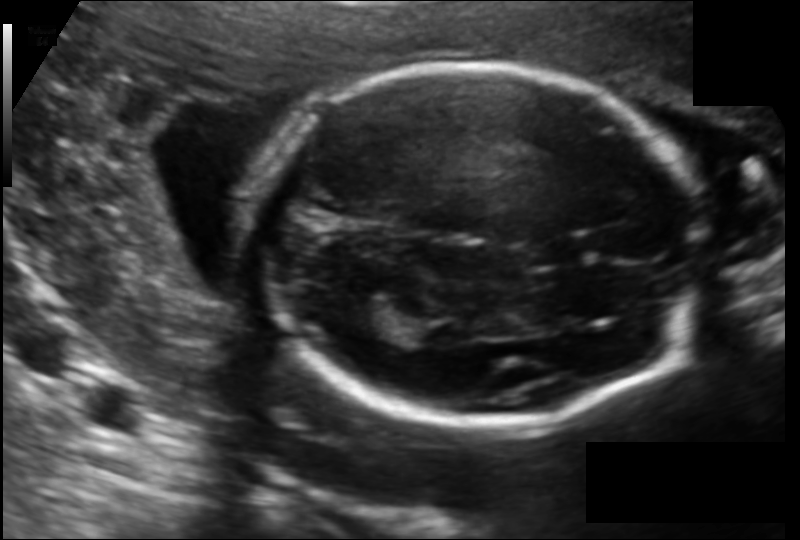
Measure the fetal head circumference shown in this ultrasound image. Image width: 103.2 mm.

Head circumference: 170.3 mm.